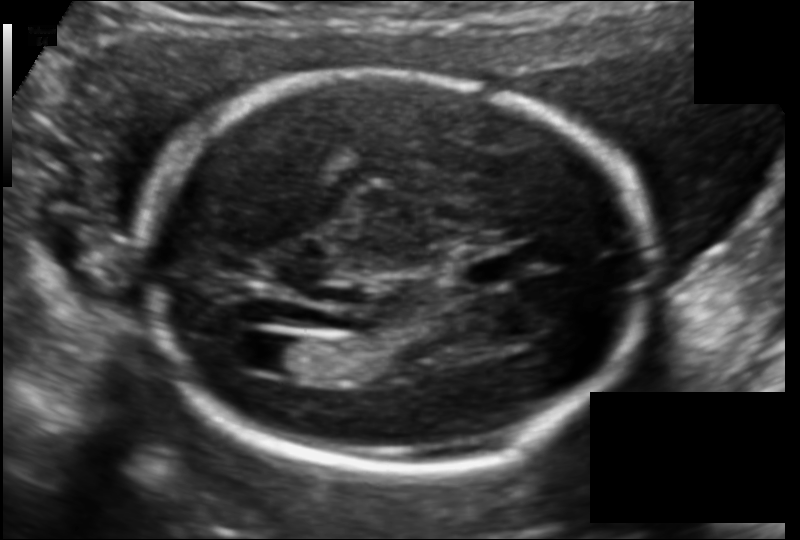
In this fetal head ultrasound, give bounding boxes for the head outline, cavum septum pellucidum (CSP), and lateral ventricle (LV), where visible. Image width: 97.5 mm.

Head: [143,73,652,472]
CSP: [458,247,521,296]
Lateral ventricle: [254,334,315,376]